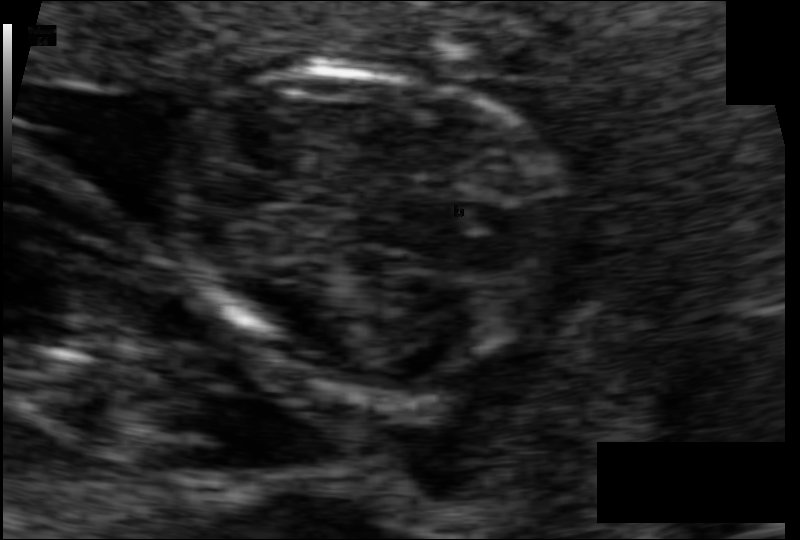
Estimate the fetal head circumference from this 2D ultrasound. Image width: 48.5 mm.

Head circumference: 71.9 mm.